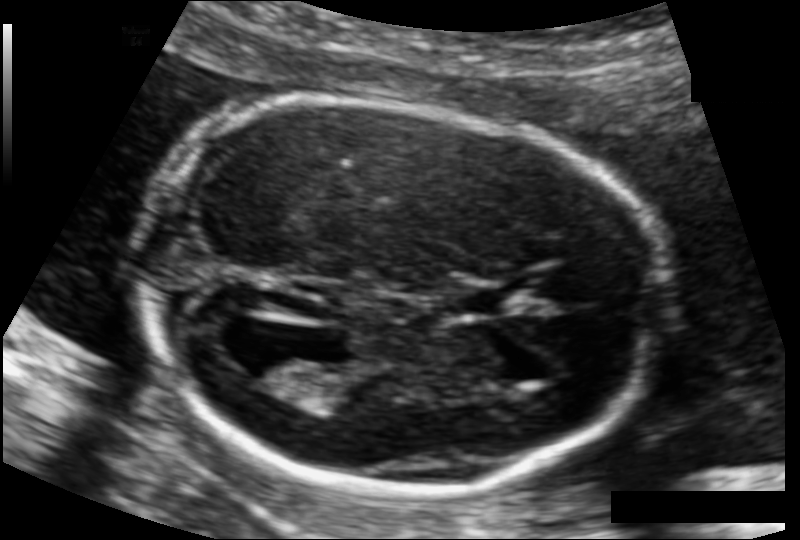
Fetal head ultrasound. Image width: 85.7 mm. Where is the lateral ventricle?

Lateral ventricle bounding box: [226,337,308,402]